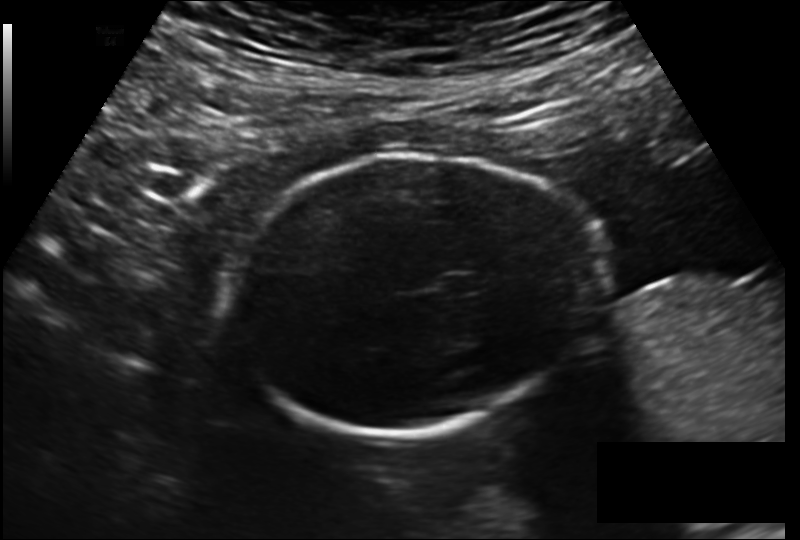
Fetal head ultrasound. Image width: 142.1 mm. Where is the cavum septum pellucidum?

CSP bounding box: [441,272,478,295]